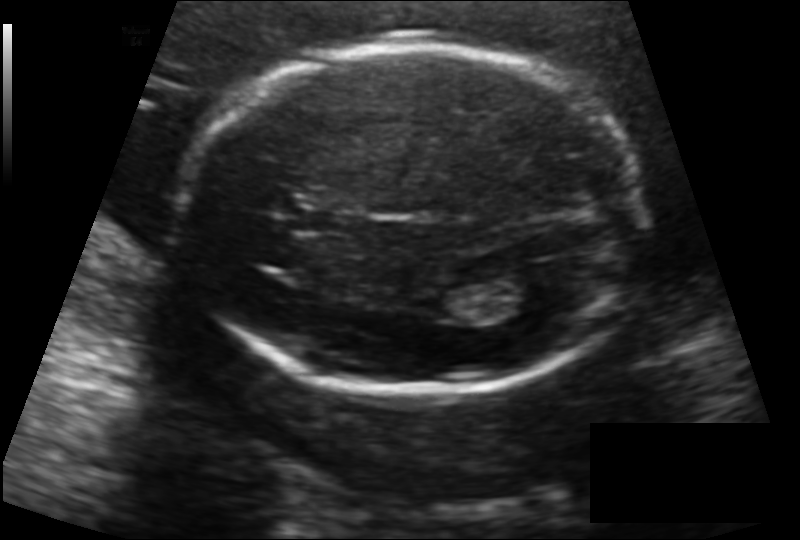
In this fetal head ultrasound, give the bounding box of the cavum septum pellucidum. Image width: 113.3 mm.

[291,204,358,238]